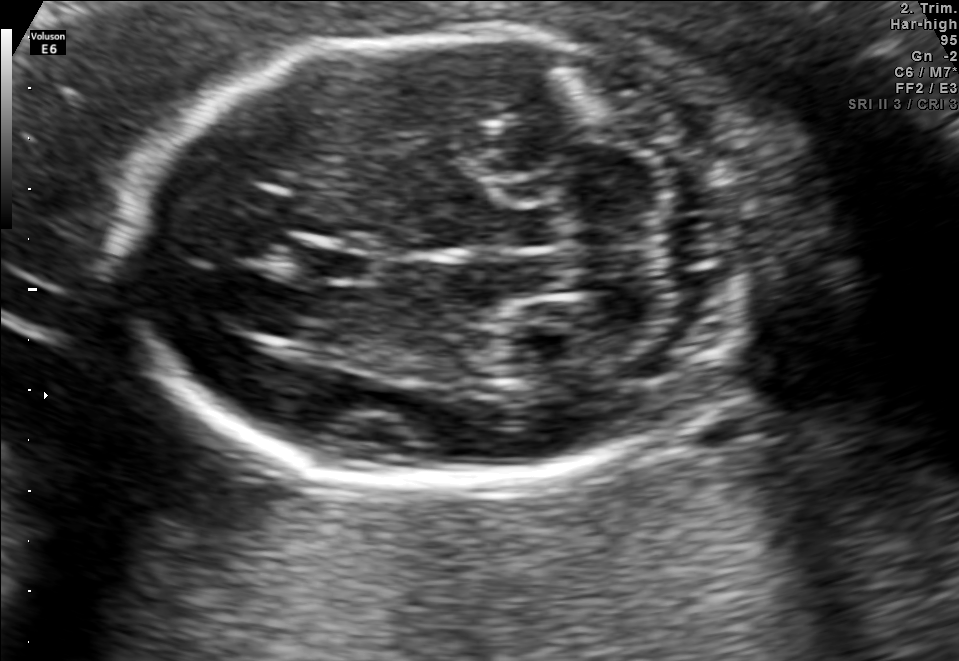
In this fetal brain, trans-cerebellum plane, give the bounding box of the cavum septum pellucidum.

[297,240,376,285]